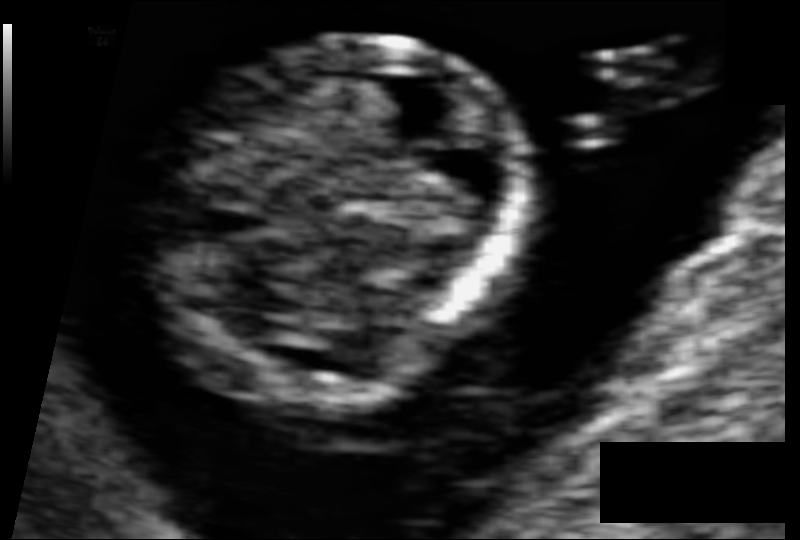
From this fetal ultrasound, estimate the head circumference (image width 43.4 mm).

Head circumference: 64.3 mm.